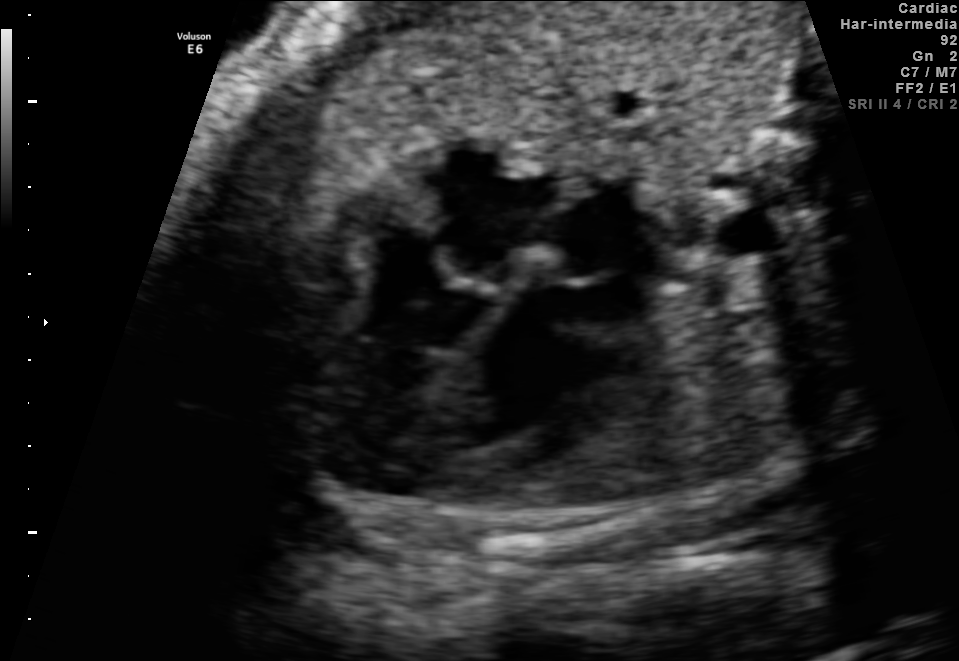
Classify this ultrasound image as one of these — fetal abdomen, fetal brain, fetal femur, fetal thorax, maternal cervix, or other. If it's fetal brain and one of the three standard brain planes (trans-thalamic, trans-cerebellum, trans-ventricular), name which.

Fetal thorax